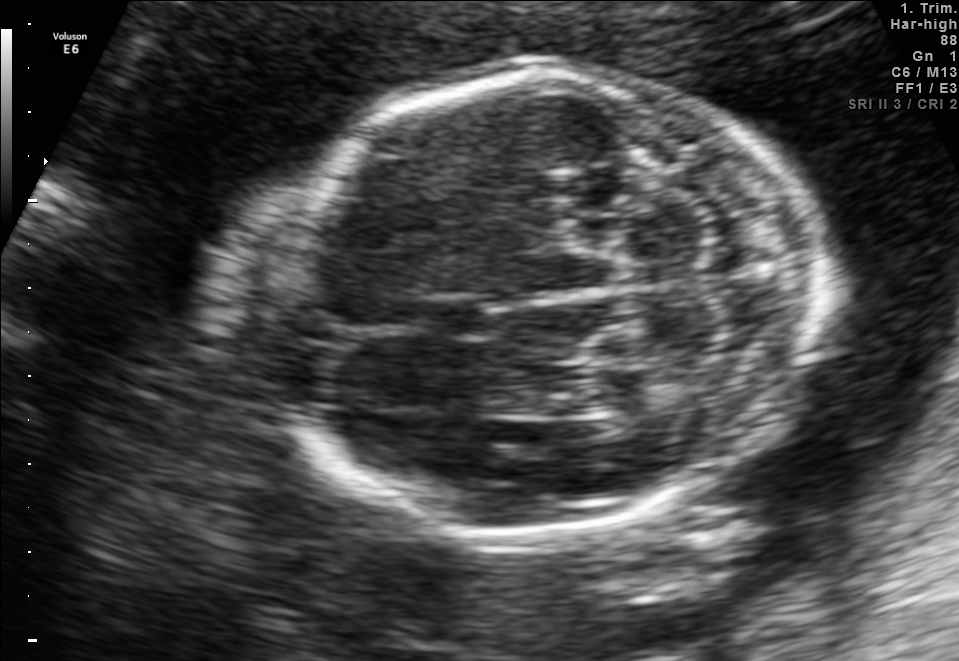
Fetal brain, trans-cerebellum plane. Locate the cavum septum pellucidum.

CSP: [414,293,496,339]